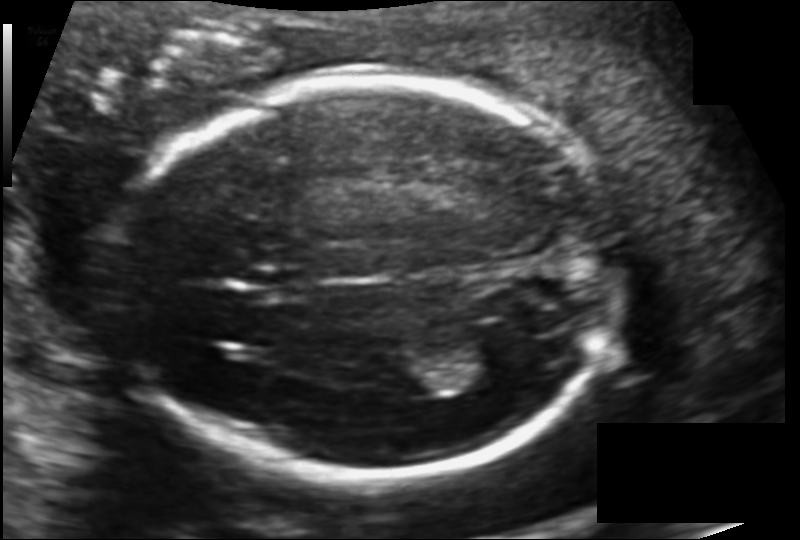
What is the fetal head circumference? Image width is 101.2 mm.

184.6 mm